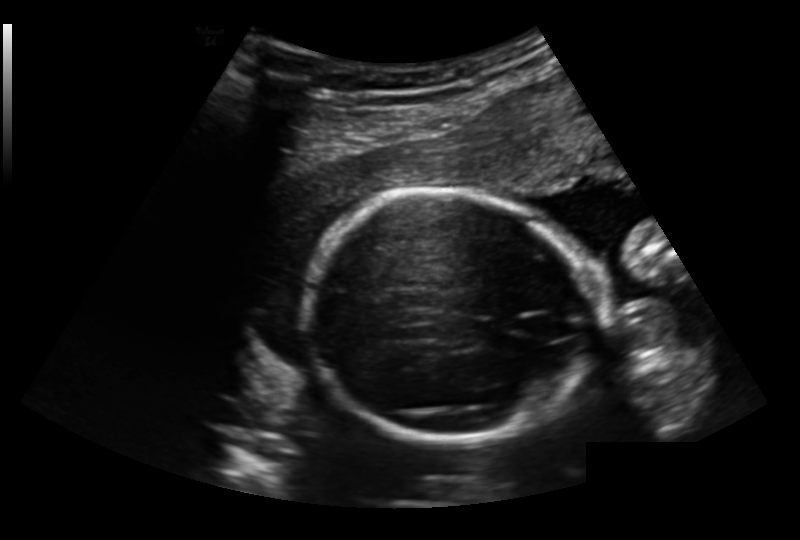
Estimate the fetal head circumference from this 2D ultrasound. Image width: 152.5 mm.

Head circumference: 169.4 mm.